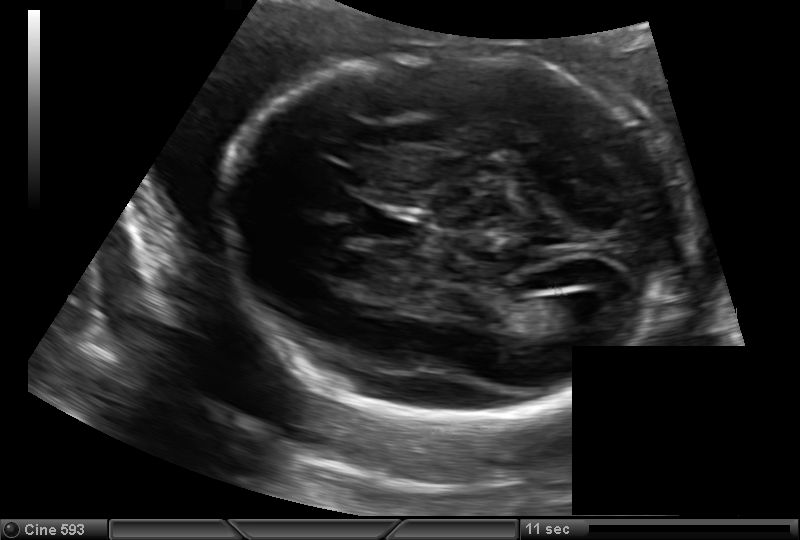
In this fetal head ultrasound, give bounding boxes for the head outline, cavum septum pellucidum (CSP), and lateral ventricle (LV), where visible. Image width: 115.2 mm.

Head: [221,52,684,417]
CSP: [366,207,431,247]
Lateral ventricle: [535,292,598,332]